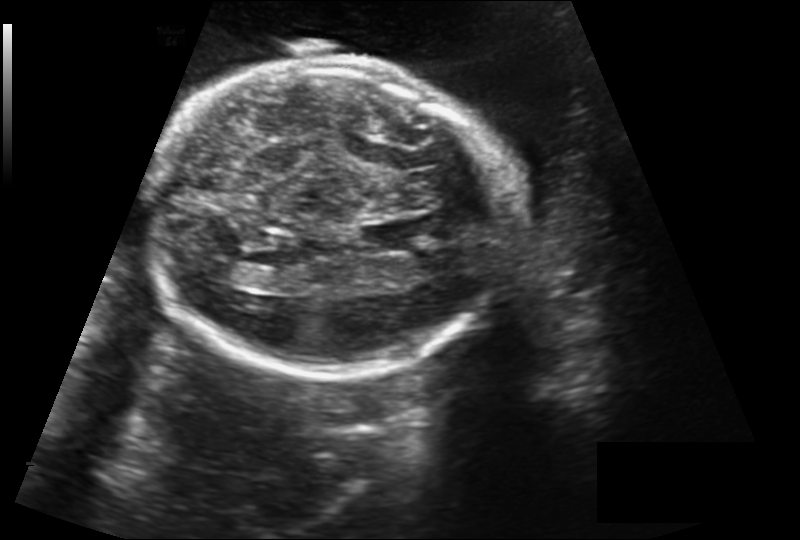
In this fetal head ultrasound, give the bounding box of the fetal head. Image width: 169.6 mm.

[152,58,511,376]